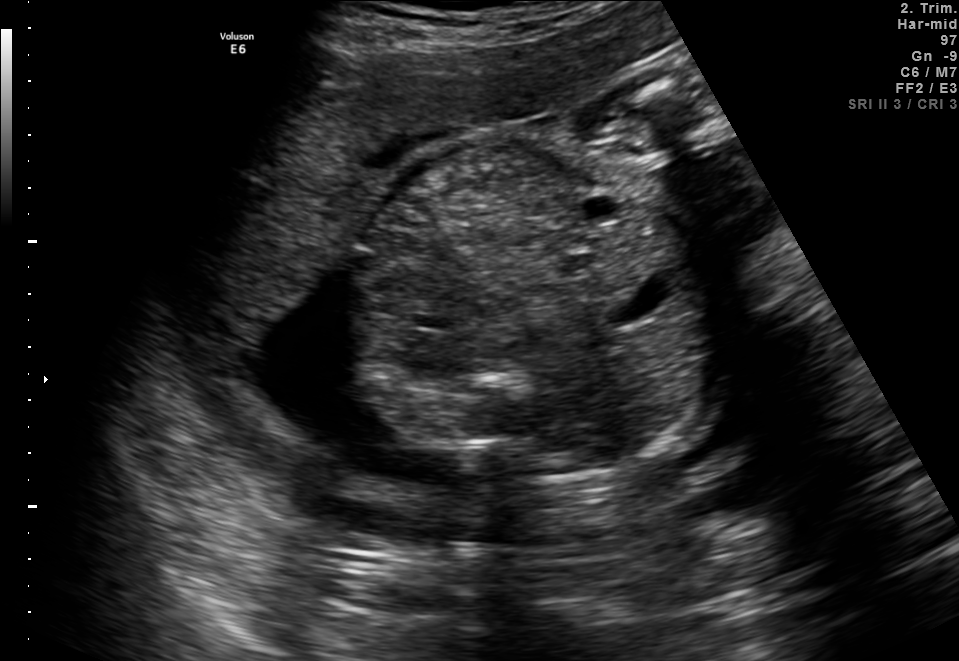
Which standard ultrasound plane is shown: fetal abdomen, fetal brain, fetal femur, fetal thorax, maternal cervix, or other? If it's fetal brain and one of the three standard brain planes (trans-thalamic, trans-cerebellum, trans-ventricular), name which.

Fetal abdomen